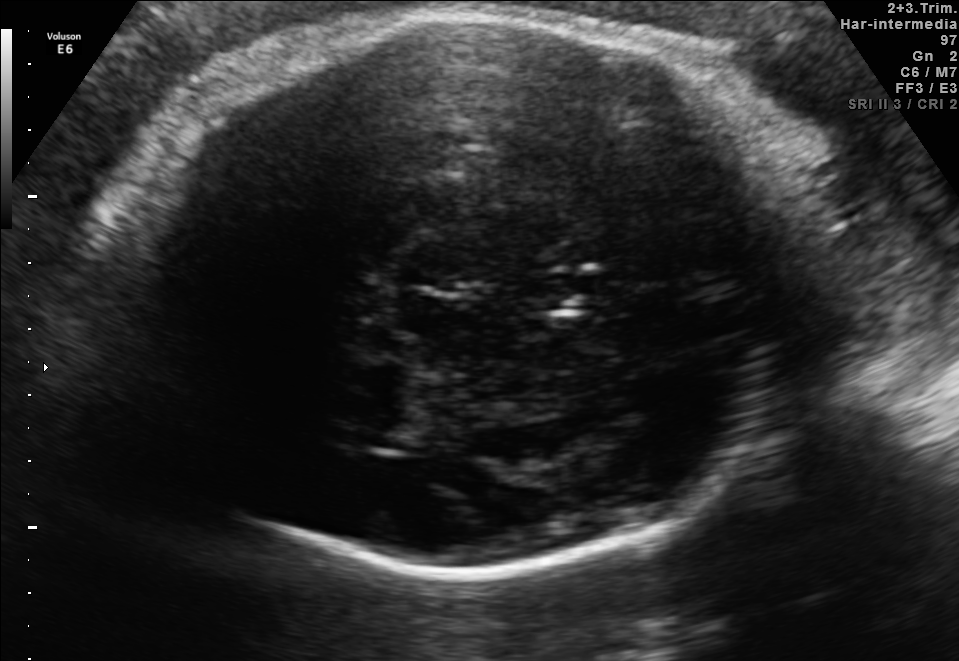
In this fetal brain, trans-thalamic plane, give the bounding box of the cavum septum pellucidum.

[530,275,597,309]